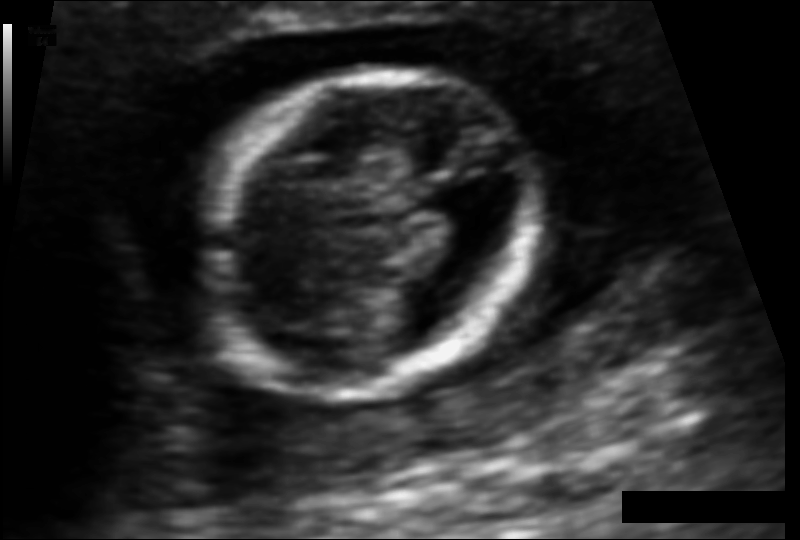
Fetal head ultrasound. Image width: 73.5 mm. Give [x1,y1,x2,y2] bounding boxes for each visible structure among: fetal head, CSP, LV.

Head: [184,68,538,394]